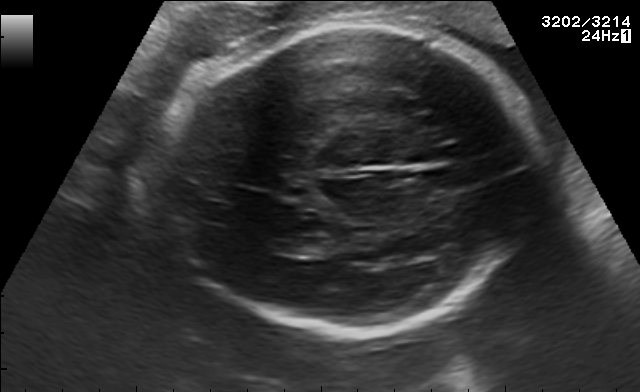
Fetal brain, trans-thalamic plane. Where is the fetal head?

Head bounding box: [157,23,535,337]